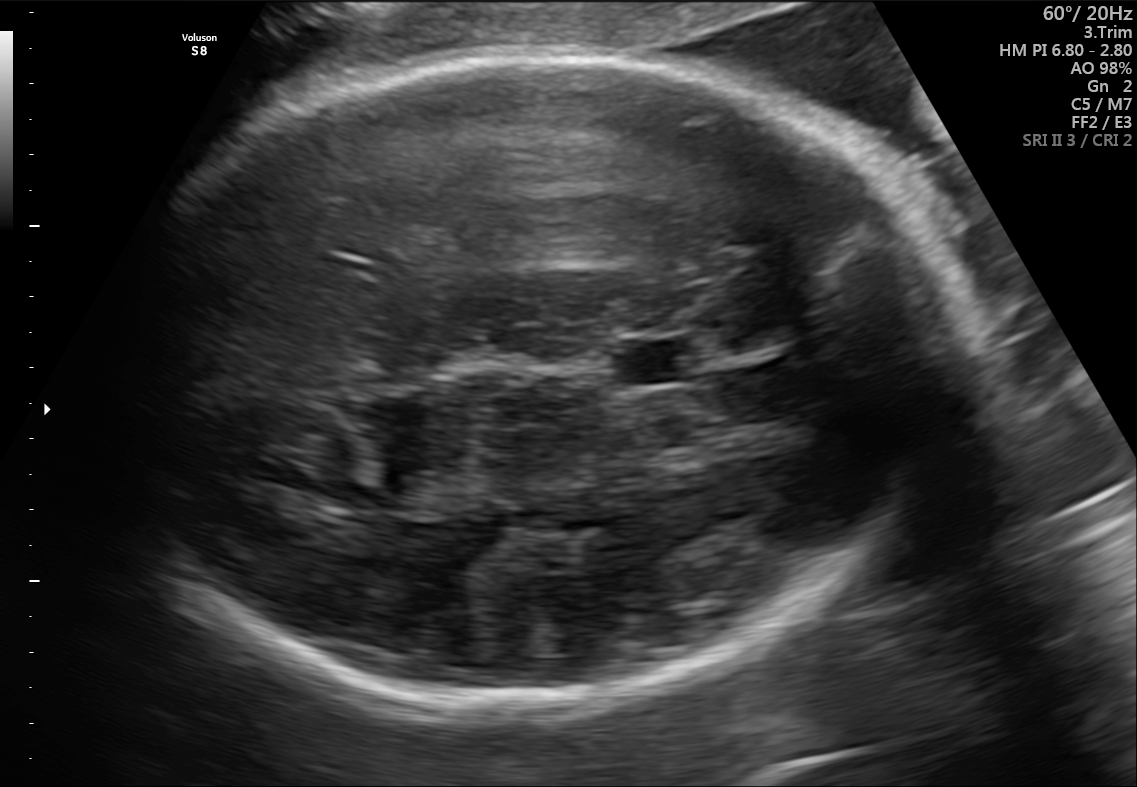
Fetal brain, trans-thalamic plane. Give [x1,y1,x2,y2] bounding boxes for each visible structure among: fetal head, CSP, LV.

Head: [106,54,951,702]
CSP: [614,336,706,388]